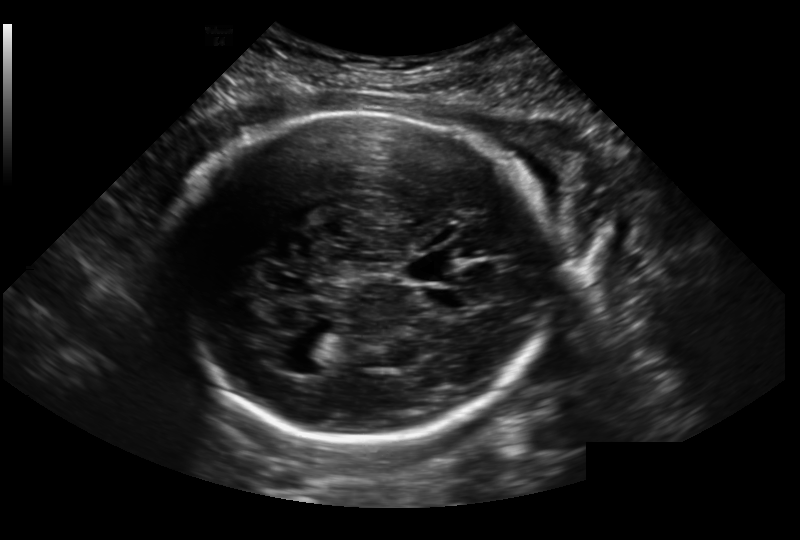
Estimate the fetal head circumference from this 2D ultrasound. Image width: 188.7 mm.

Head circumference: 274.9 mm.